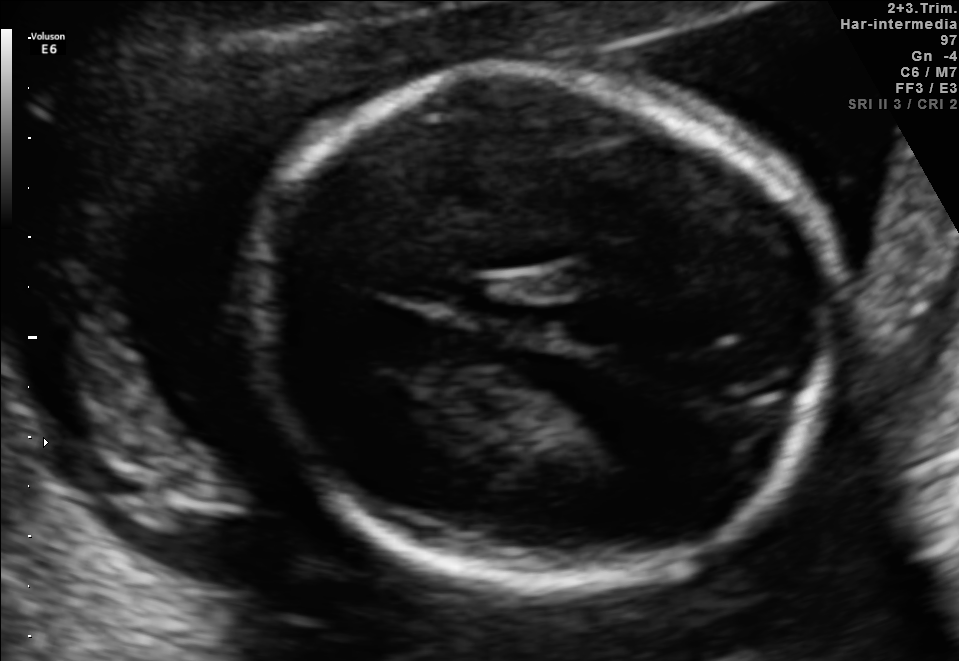
Fetal brain, trans-thalamic plane. Locate the fetal head and, if visible, the cavum septum pellucidum (CSP) and lateral ventricle (LV). Give bounding boxes as [x1,y1,x2,y2].

Head: [250,61,831,582]